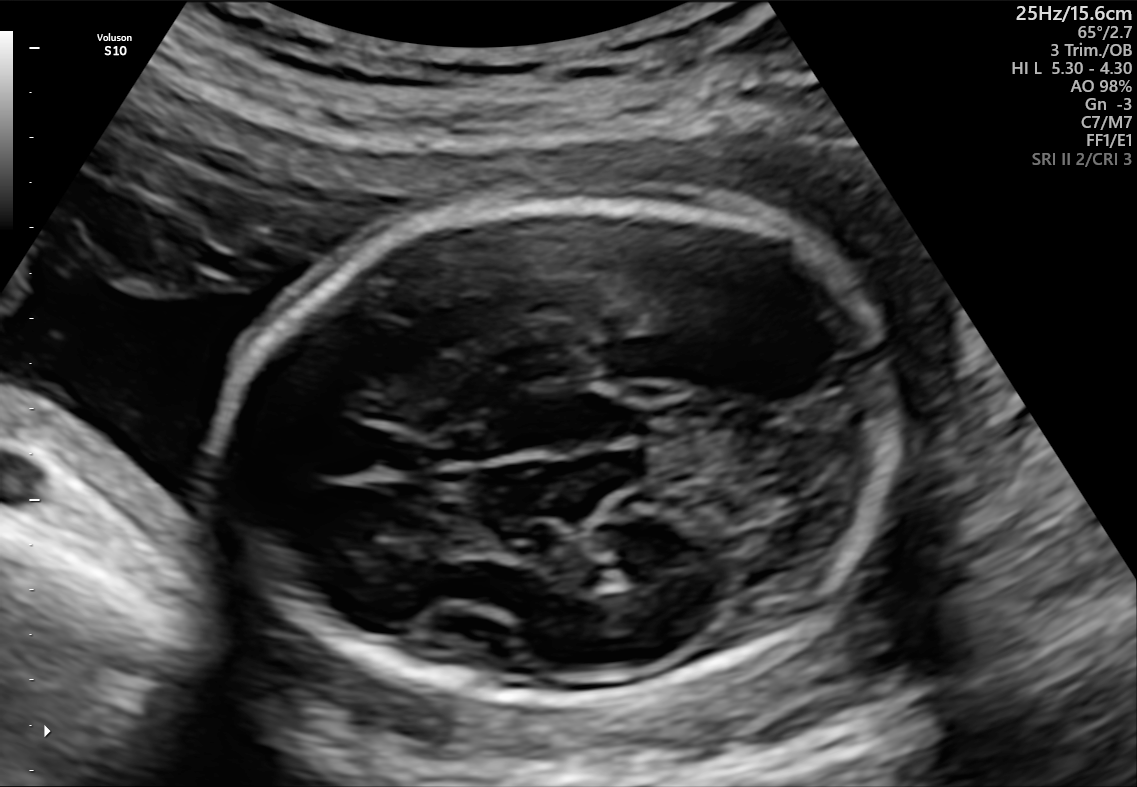
Which standard ultrasound plane is shown: fetal abdomen, fetal brain, fetal femur, fetal thorax, maternal cervix, or other? If it's fetal brain and one of the three standard brain planes (trans-thalamic, trans-cerebellum, trans-ventricular), name which.

Fetal brain (trans-thalamic plane)